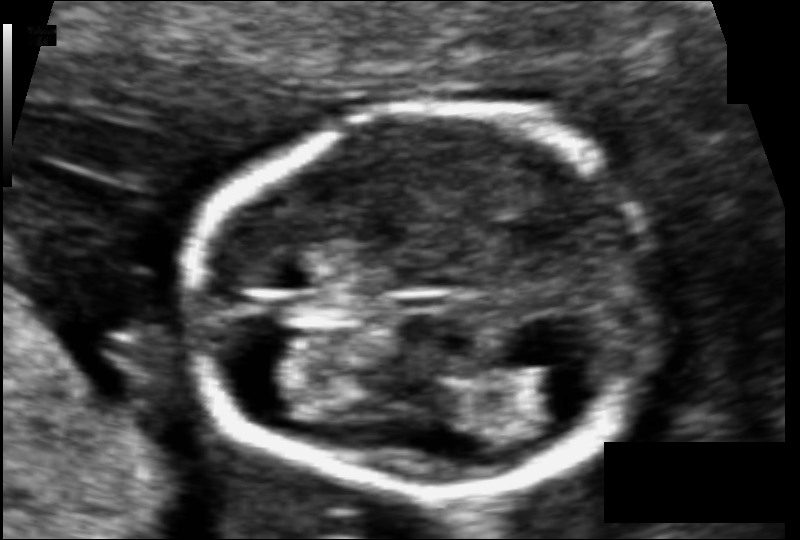
In this fetal head ultrasound, give the bounding box of the fetal head. Image width: 52.4 mm.

[189,109,657,493]